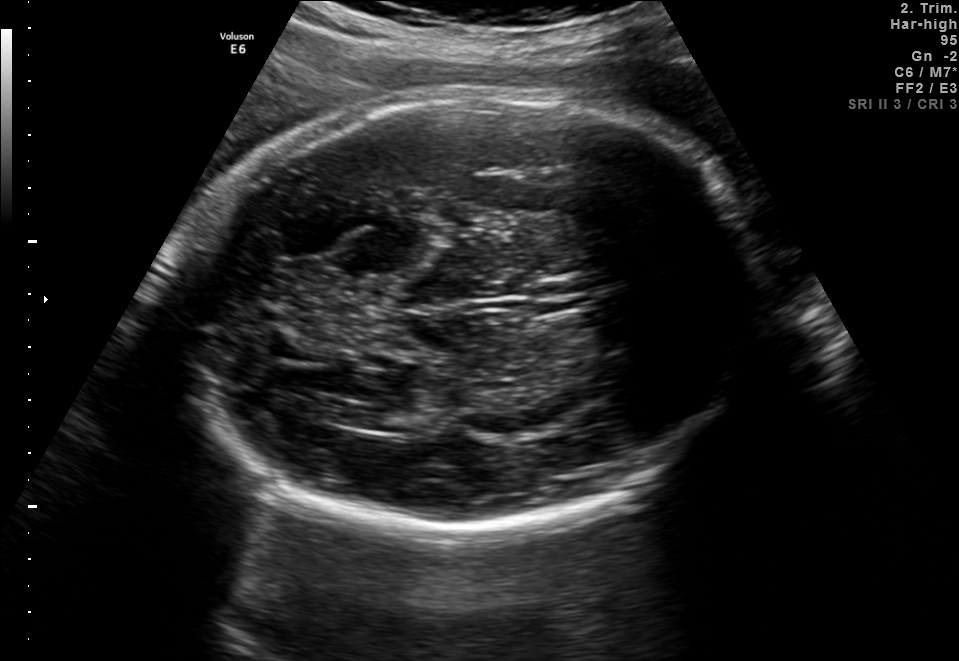
In this fetal brain, trans-ventricular plane, give bounding boxes for the head outline, cavum septum pellucidum (CSP), and lateral ventricle (LV), where visible.

Head: [172,85,775,536]
CSP: [524,272,603,318]